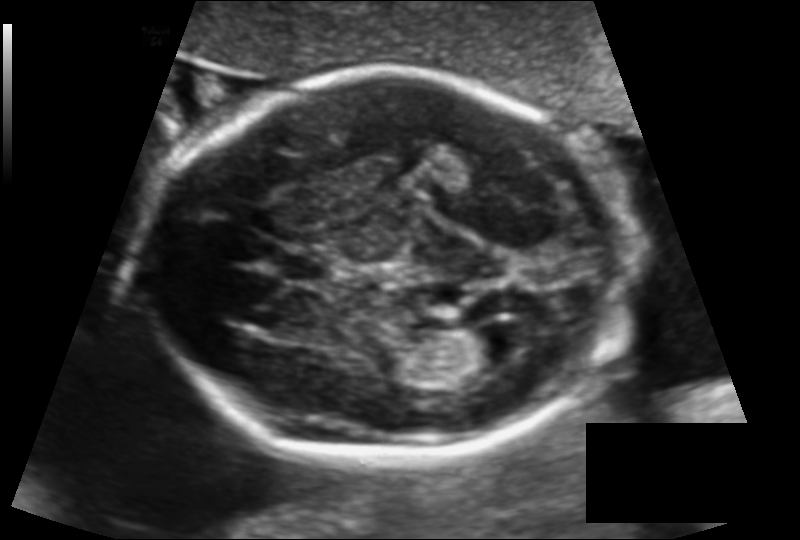
What is the fetal head circumference? Image width is 103.5 mm.

180.4 mm